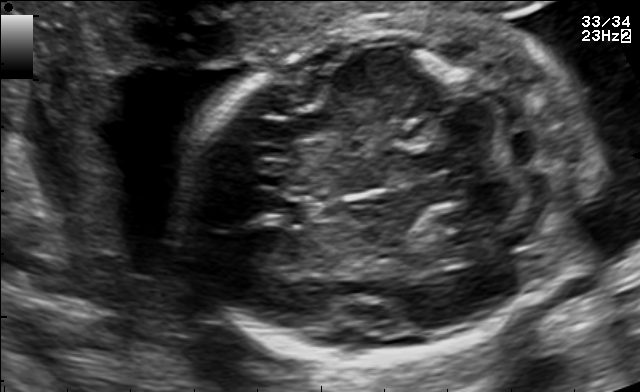
In this fetal brain, trans-cerebellum plane, give the bounding box of the cavum septum pellucidum.

[275,198,320,229]